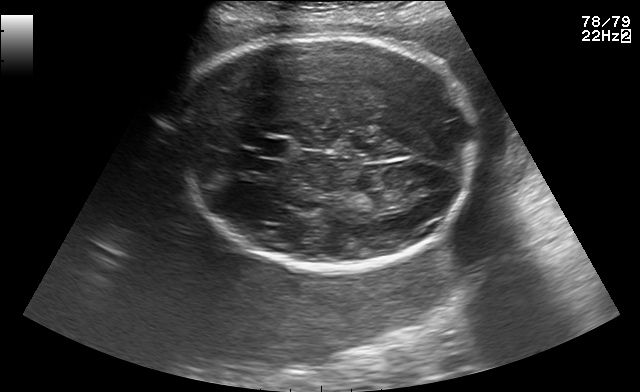
Fetal brain, trans-thalamic plane. Locate the cavum septum pellucidum.

CSP: [253,136,291,160]